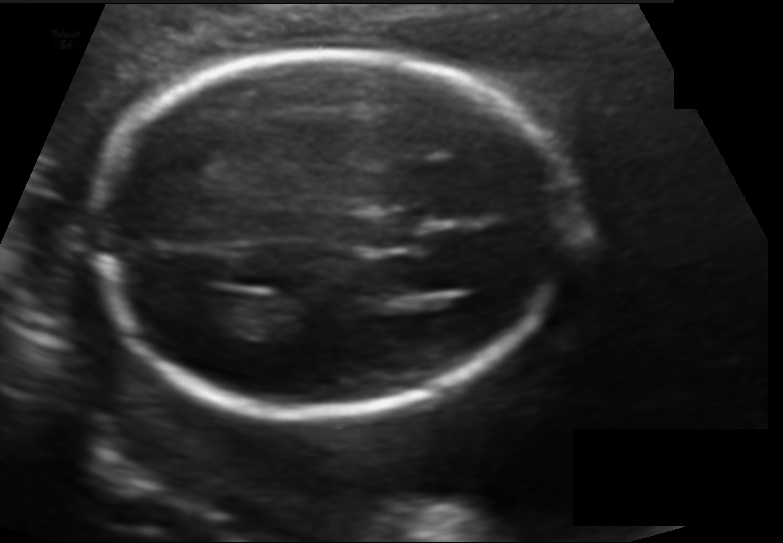
Fetal head ultrasound. Image width: 100.2 mm. Give [x1,y1,x2,y2] bounding boxes for each visible structure among: fetal head, CSP, LV.

Head: [93,55,564,412]